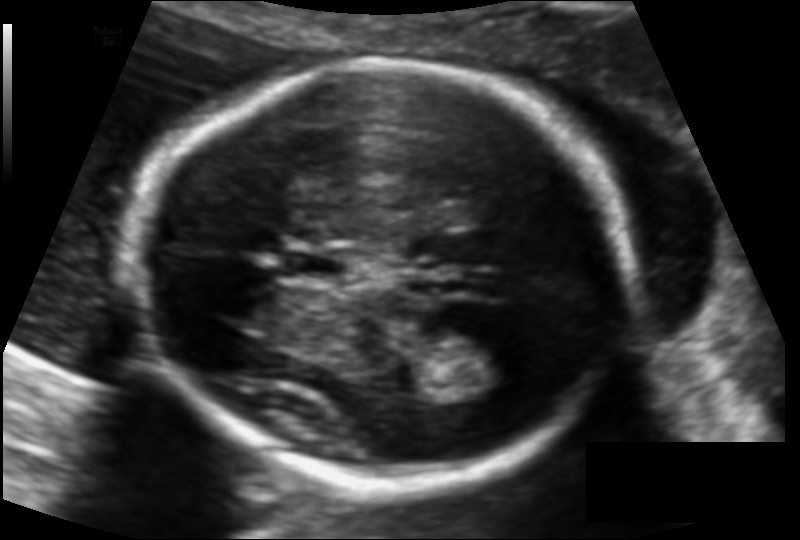
In this fetal head ultrasound, give the bounding box of the fetal head. Image width: 90.8 mm.

[141,60,631,482]